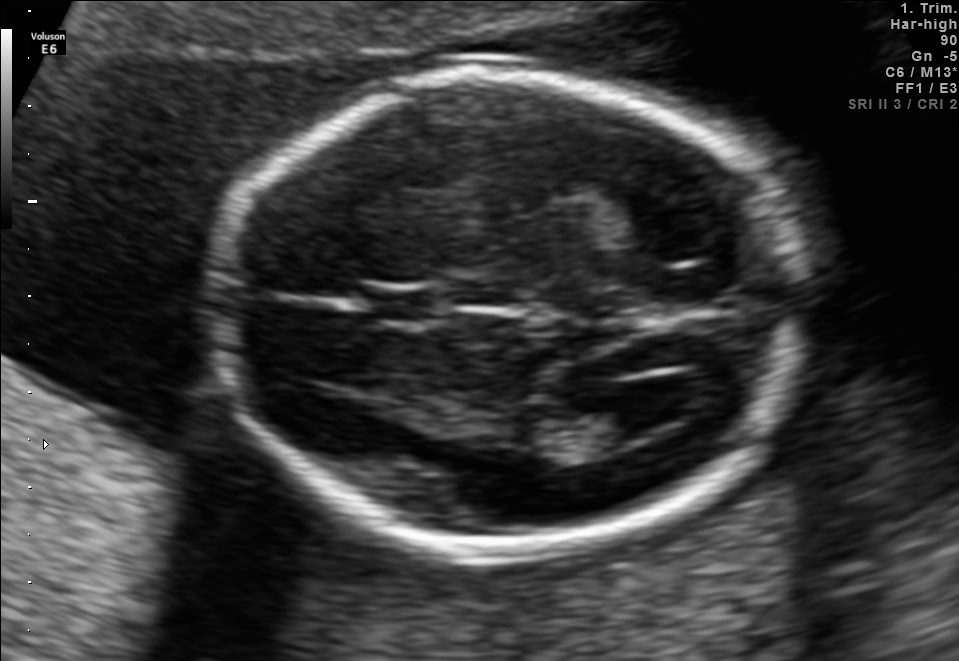
In this fetal brain, trans-ventricular plane, give bounding boxes for the head outline, cavum septum pellucidum (CSP), and lateral ventricle (LV), where visible.

Head: [197,57,828,566]
CSP: [369,291,434,321]
Lateral ventricle: [598,371,692,440]